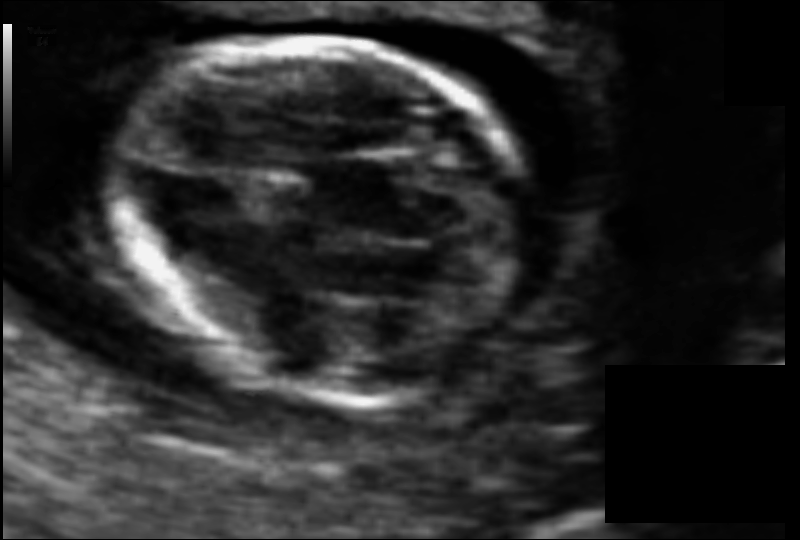
From this fetal ultrasound, estimate the head circumference (image width 51.5 mm).

Head circumference: 77.7 mm.